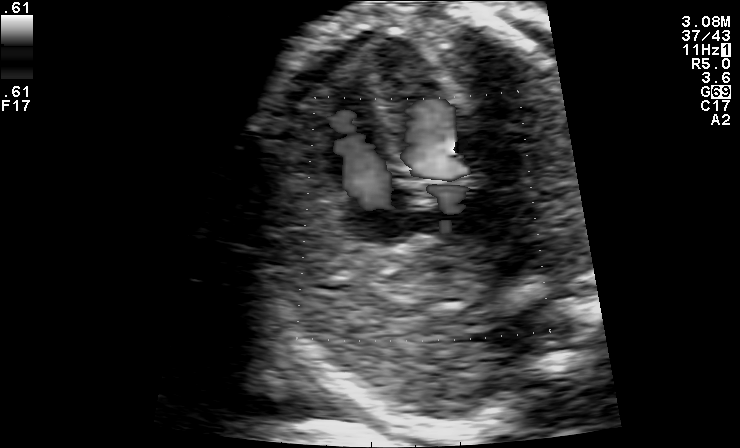
Which standard ultrasound plane is shown: fetal abdomen, fetal brain, fetal femur, fetal thorax, maternal cervix, or other? If it's fetal brain and one of the three standard brain planes (trans-thalamic, trans-cerebellum, trans-ventricular), name which.

Other